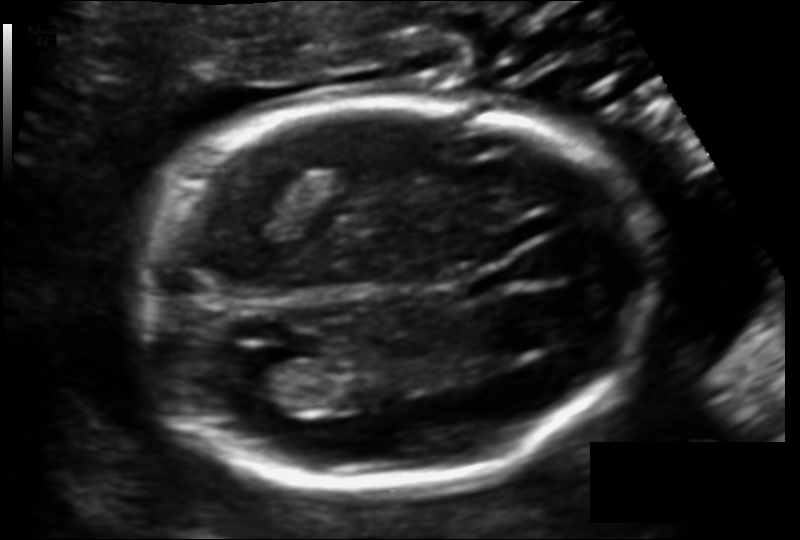
Fetal head ultrasound. Image width: 97.3 mm. Locate the fetal head and, if visible, the cavum septum pellucidum (CSP) and lateral ventricle (LV). Give bounding boxes as [x1,y1,x2,y2].

Head: [138,100,649,491]
Lateral ventricle: [241,357,319,413]